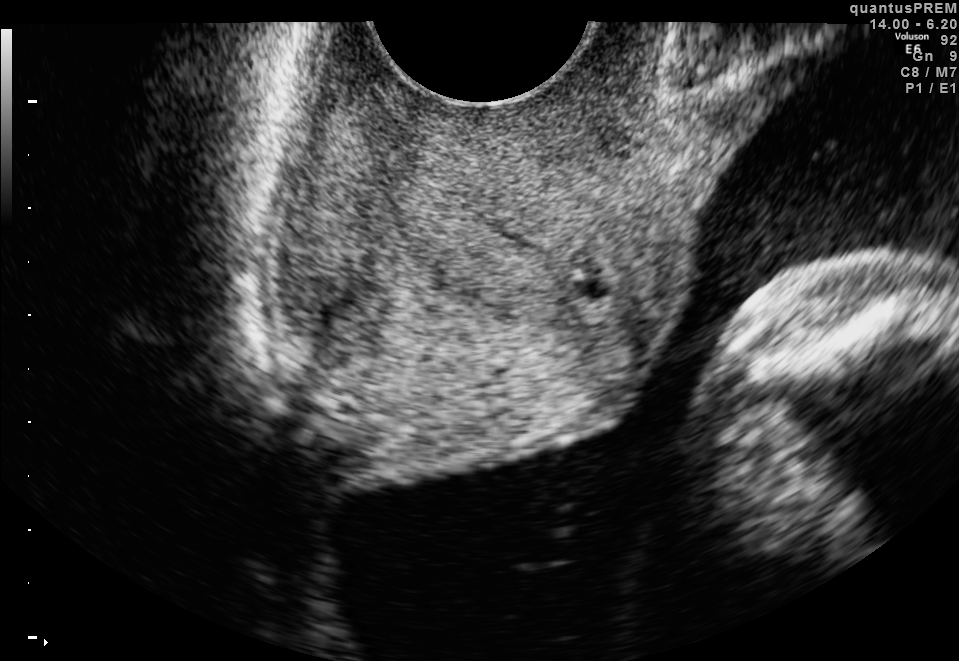
Which standard ultrasound plane is shown: fetal abdomen, fetal brain, fetal femur, fetal thorax, maternal cervix, or other? If it's fetal brain and one of the three standard brain planes (trans-thalamic, trans-cerebellum, trans-ventricular), name which.

Maternal cervix